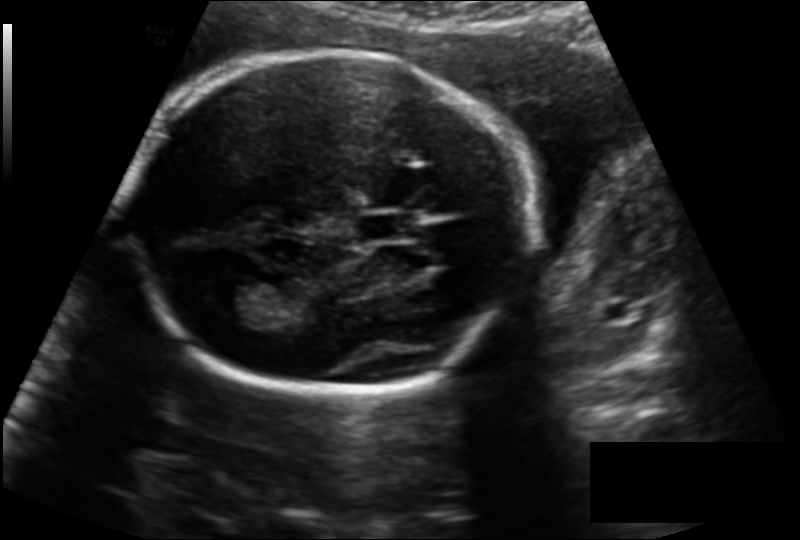
What is the fetal head circumference? Image width is 122.1 mm.

185.1 mm